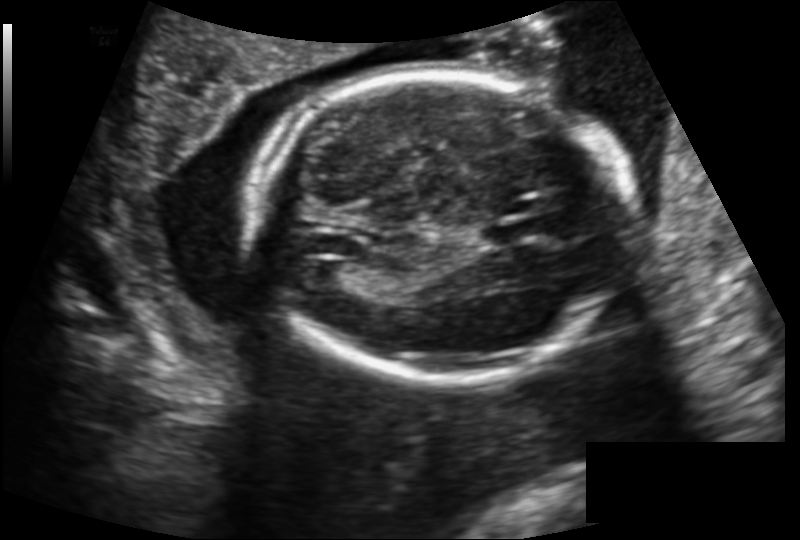
What is the fetal head circumference? Image width is 127.5 mm.

178.8 mm